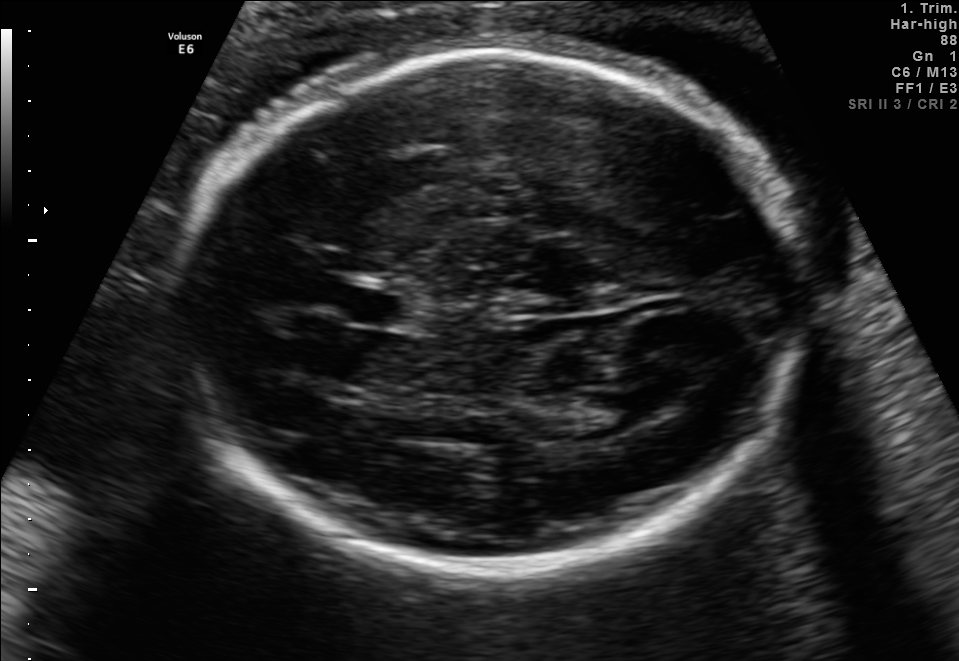
In this fetal brain, trans-thalamic plane, give the bounding box of the lateral ventricle.

[570,387,655,438]